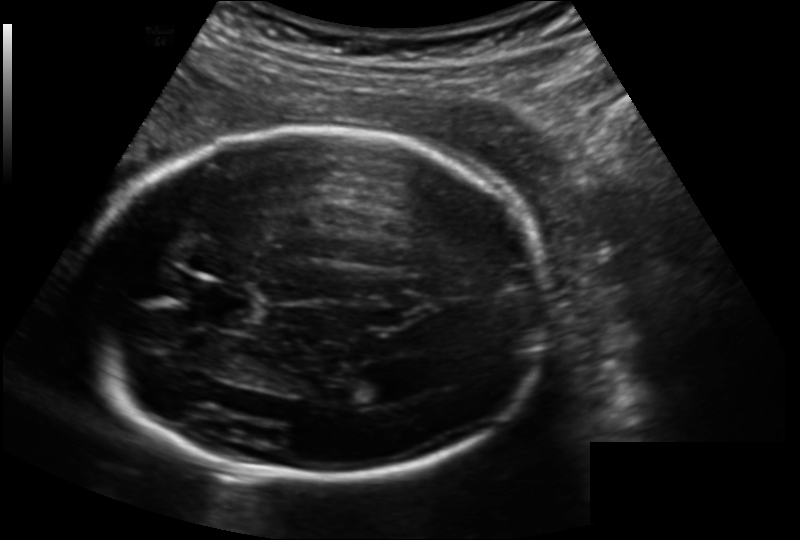
In this fetal head ultrasound, give the bounding box of the fetal head. Image width: 130.8 mm.

[78,131,551,481]